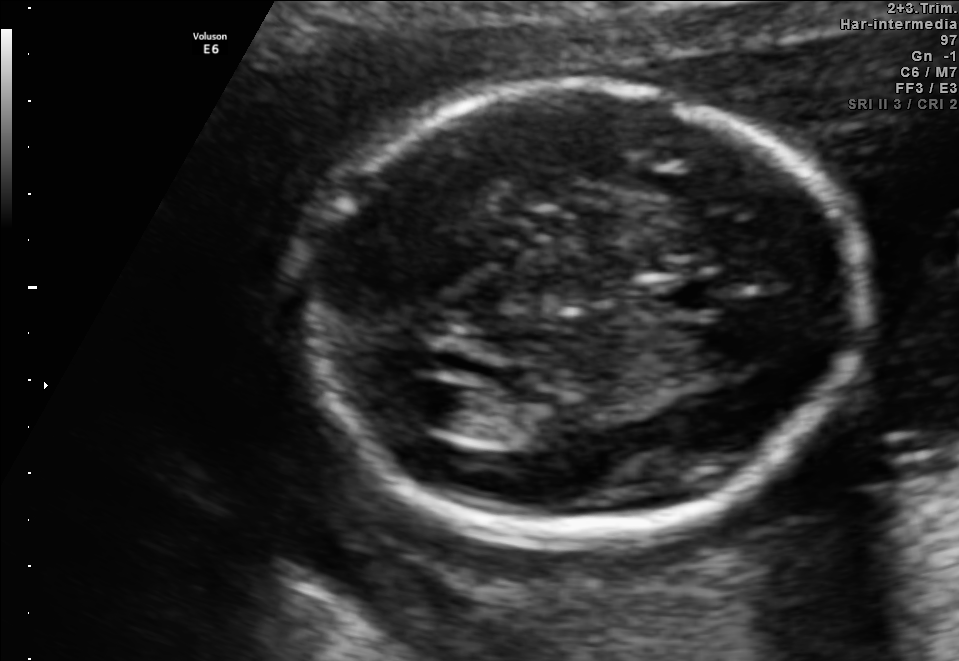
Fetal brain, trans-ventricular plane. Where is the cavum septum pellucidum?

CSP bounding box: [635,276,727,317]